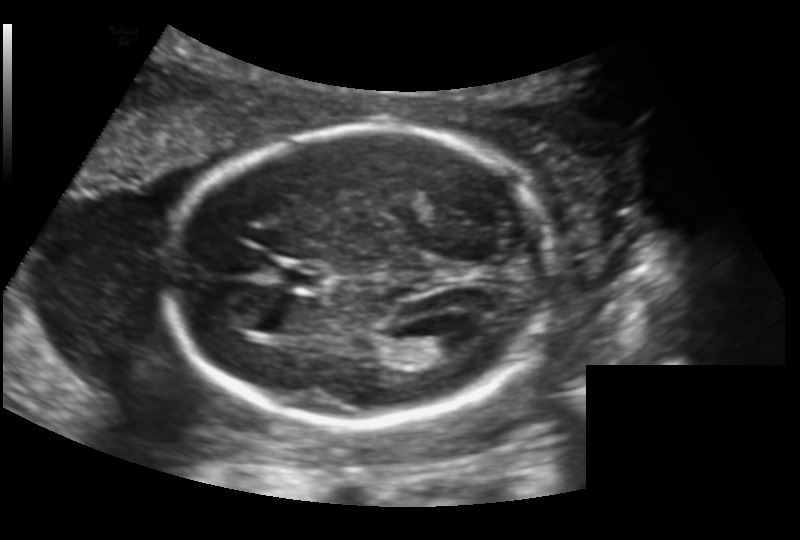
Fetal head ultrasound. Image width: 125.0 mm. Locate the cavum septum pellucidum.

CSP: [272,258,329,295]